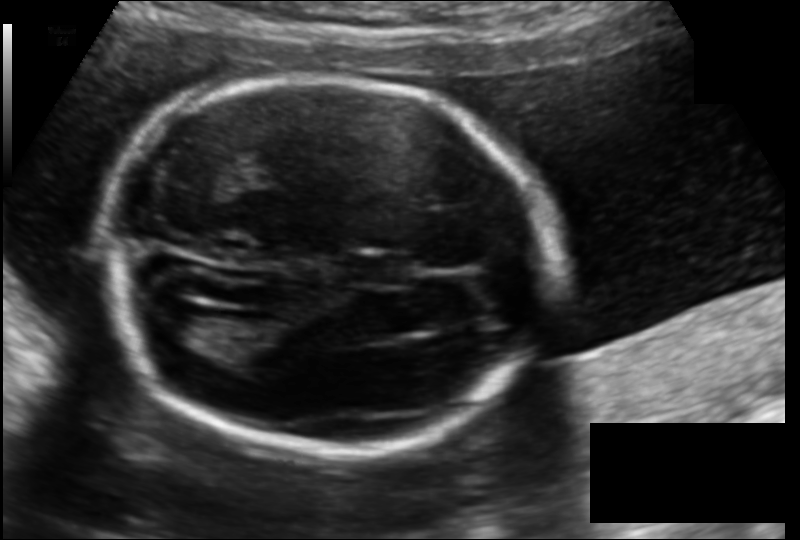
In this fetal head ultrasound, give the bounding box of the lateral ventricle. Image width: 107.8 mm.

[144,299,215,354]